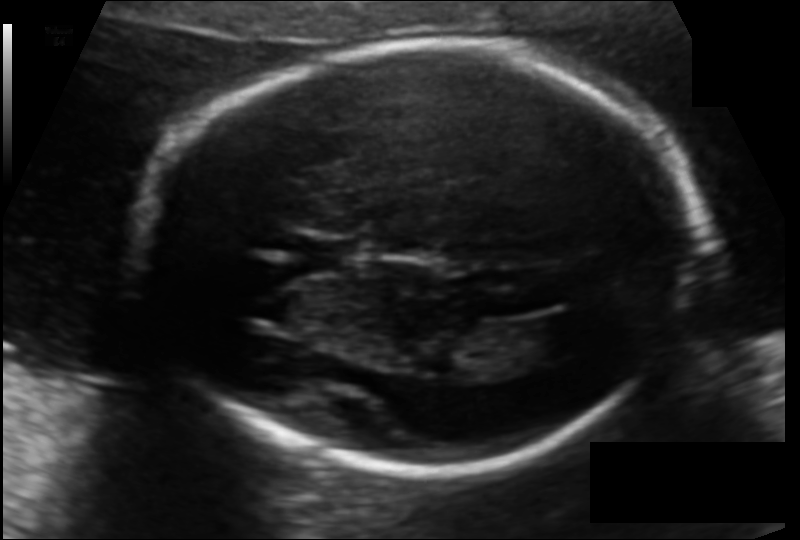
Fetal head ultrasound. Image width: 97.4 mm. Locate the fetal head and, if visible, the cavum septum pellucidum (CSP) and lateral ventricle (LV). Give bounding boxes as [x1,y1,x2,y2].

Head: [142,46,697,470]
CSP: [302,236,360,274]
Lateral ventricle: [512,309,589,365]